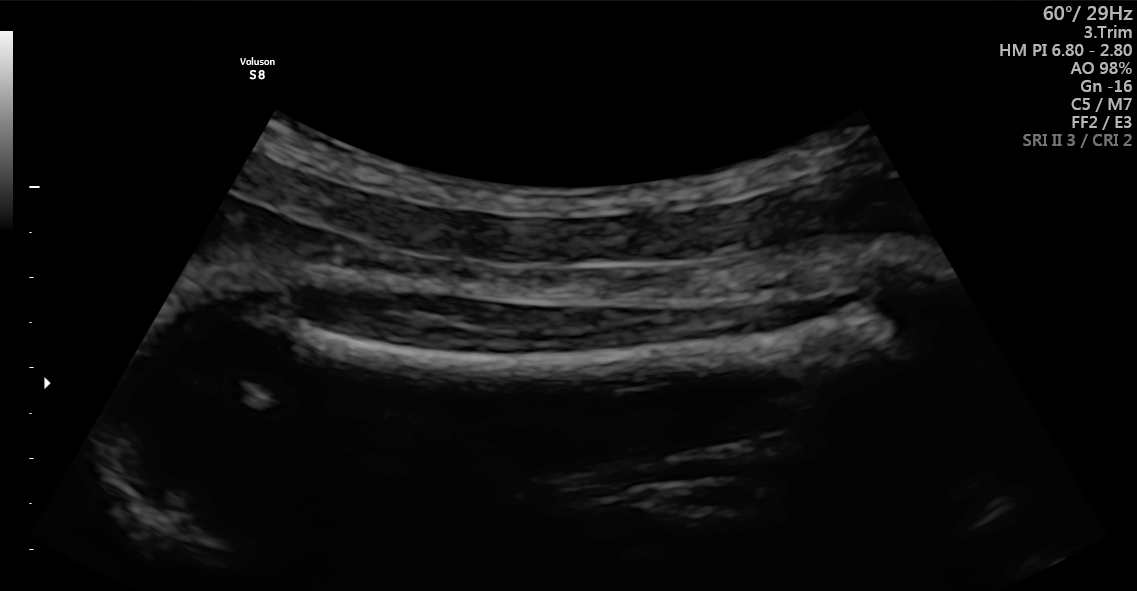
Classify this ultrasound image as one of these — fetal abdomen, fetal brain, fetal femur, fetal thorax, maternal cervix, or other. If it's fetal brain and one of the three standard brain planes (trans-thalamic, trans-cerebellum, trans-ventricular), name which.

Fetal femur